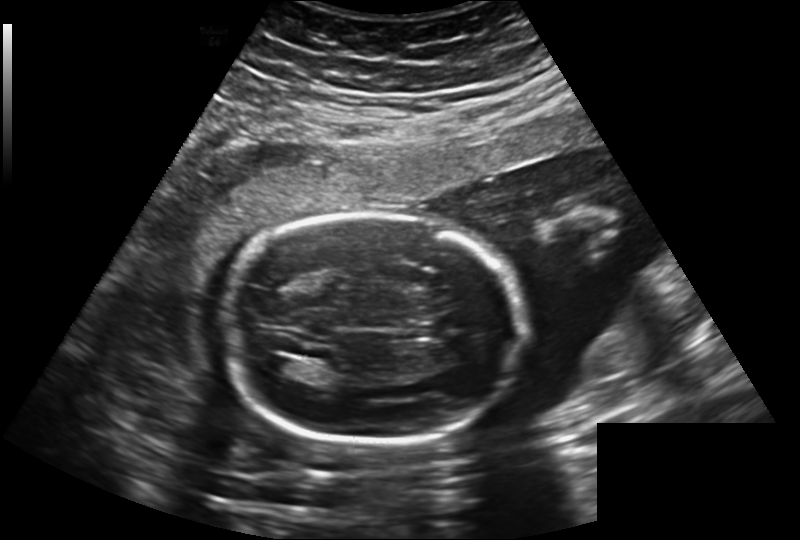
In this fetal head ultrasound, give the bounding box of the lateral ventricle. Image width: 192.6 mm.

[263,353,296,376]